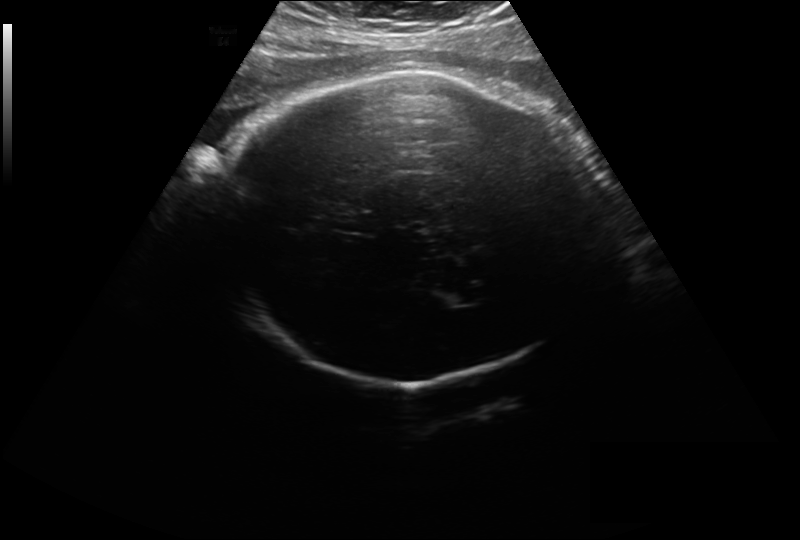
Fetal head ultrasound. Image width: 237.5 mm. Locate the fetal head and, if visible, the cavum septum pellucidum (CSP) and lateral ventricle (LV). Give bounding boxes as [x1,y1,x2,y2].

Head: [216,70,602,383]